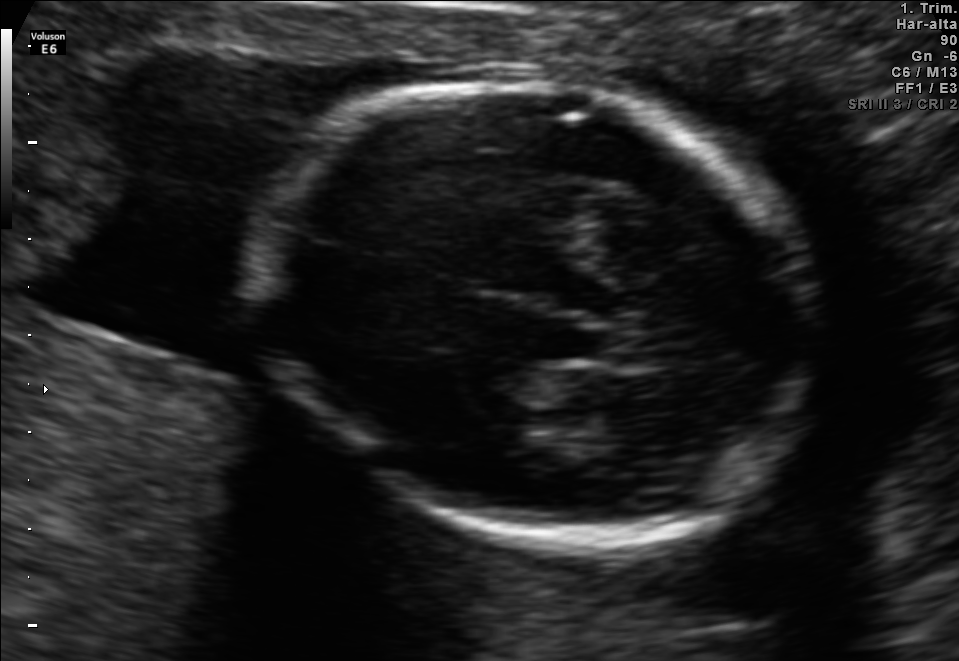
Fetal brain, trans-thalamic plane. Locate the fetal head.

Head: [252,79,817,532]